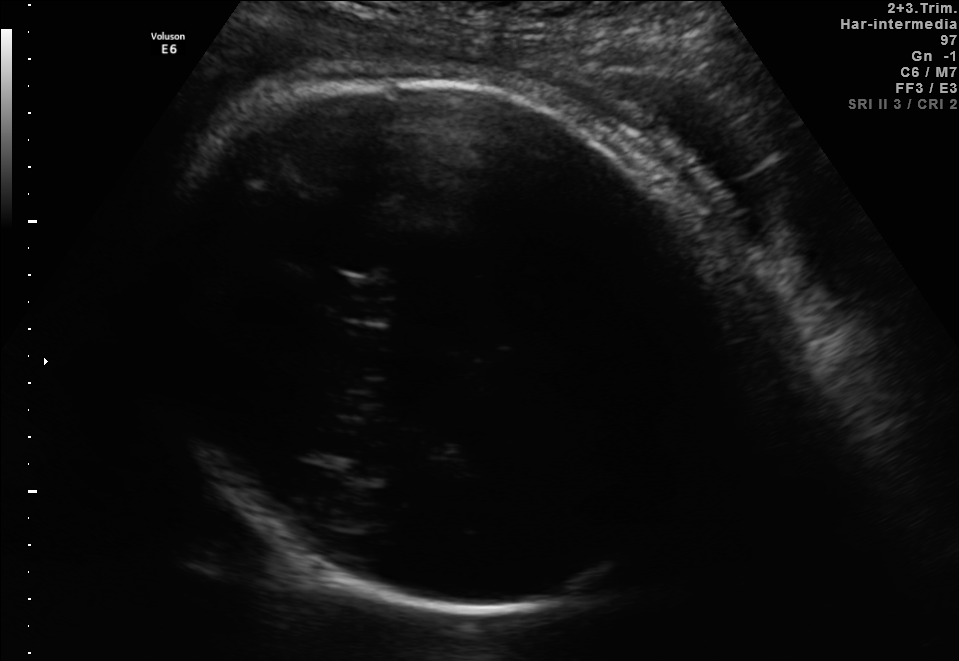
Fetal brain, trans-thalamic plane. Where is the fetal head?

Head bounding box: [144,79,735,612]